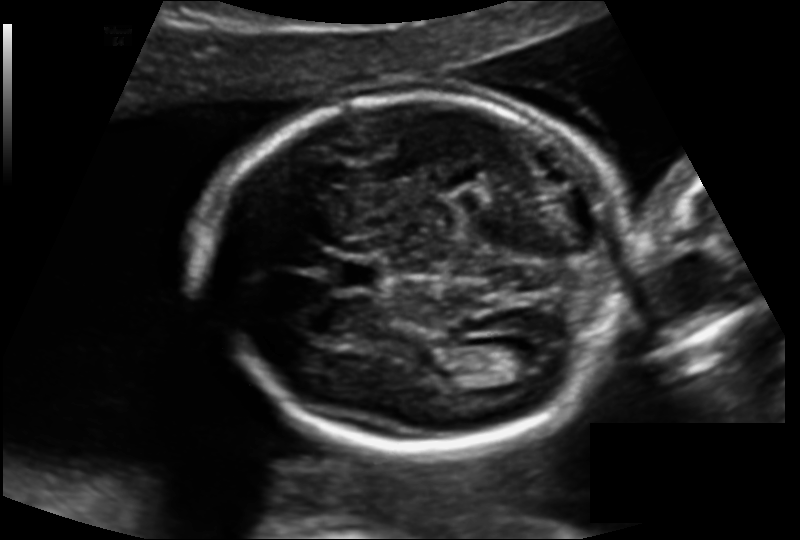
From this fetal ultrasound, estimate the head circumference (image width 110.2 mm).

Head circumference: 174.0 mm.